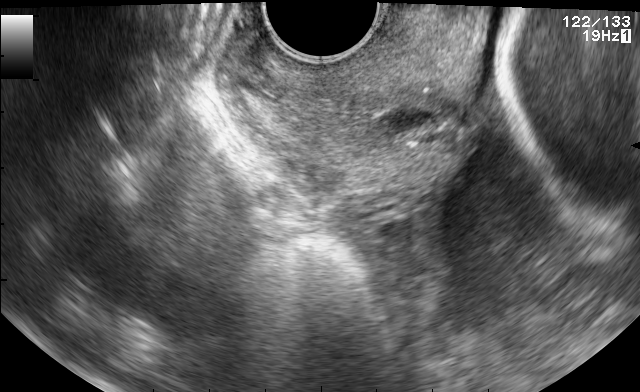
Which standard ultrasound plane is shown: fetal abdomen, fetal brain, fetal femur, fetal thorax, maternal cervix, or other? If it's fetal brain and one of the three standard brain planes (trans-thalamic, trans-cerebellum, trans-ventricular), name which.

Maternal cervix